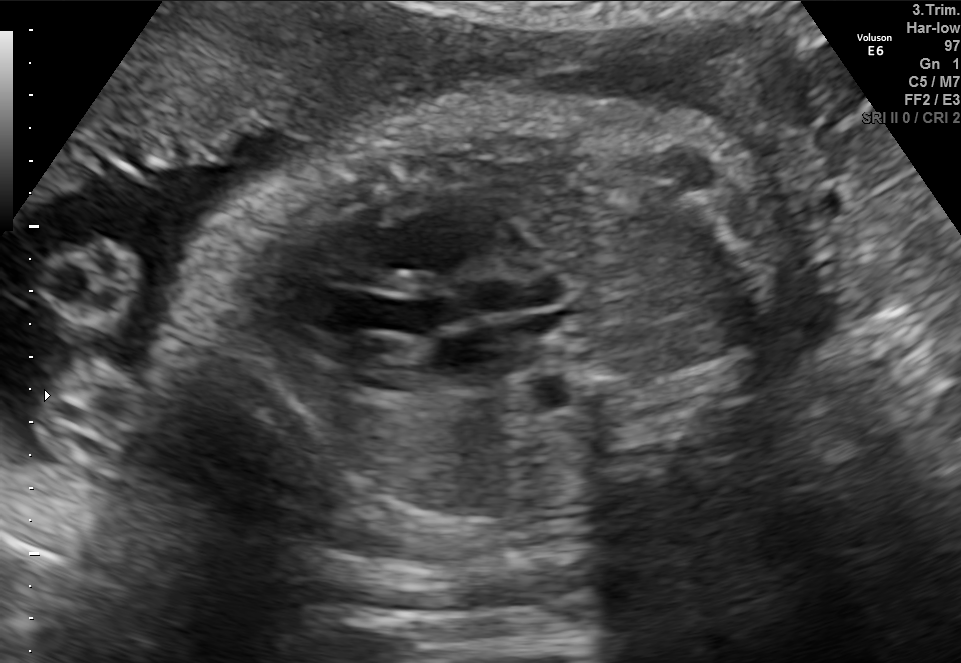
This is a 2D ultrasound frame. Does it show fetal abdomen, fetal brain, fetal femur, fetal thorax, maternal cervix, or other? If it's fetal brain and one of the three standard brain planes (trans-thalamic, trans-cerebellum, trans-ventricular), name which.

Other